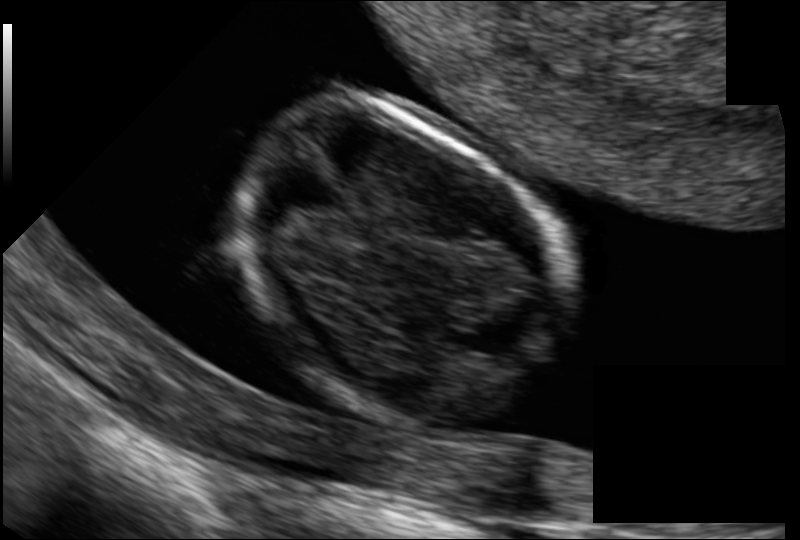
Fetal head ultrasound. Image width: 55.2 mm. Locate the fetal head.

Head: [228,109,561,417]